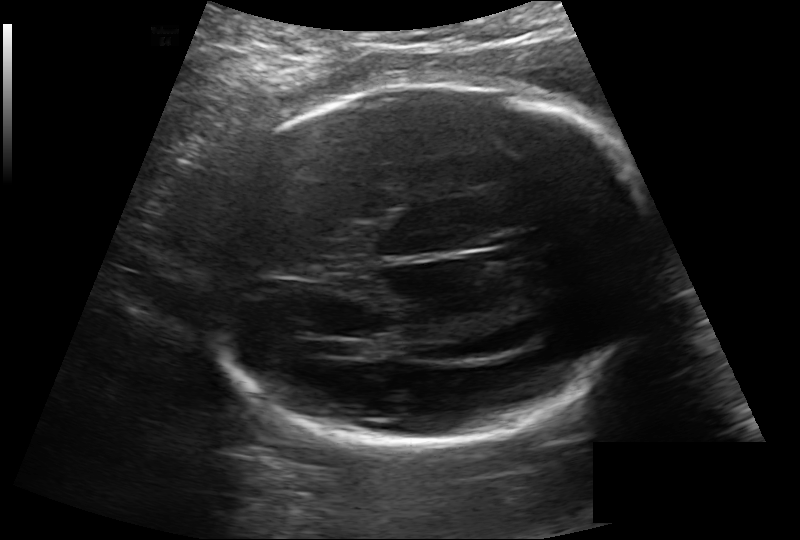
In this fetal head ultrasound, give the bounding box of the fetal head. Image width: 151.0 mm.

[206,85,654,445]